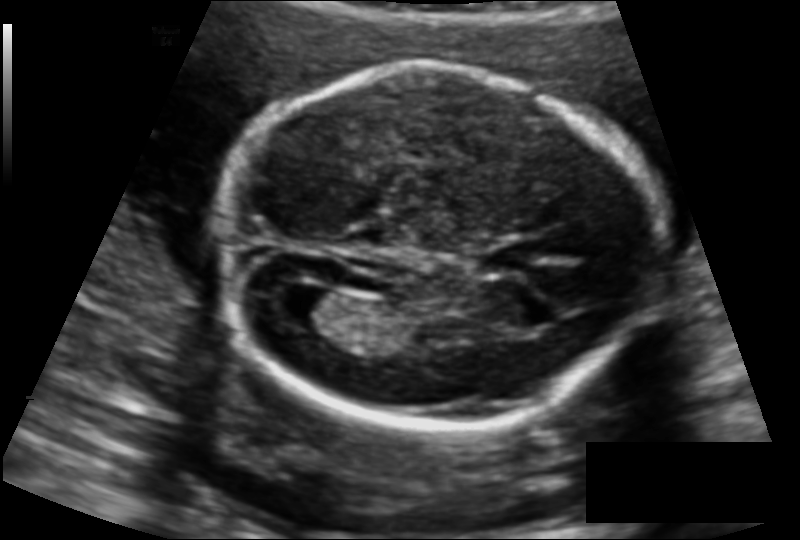
Fetal head ultrasound. Image width: 101.8 mm. Locate the fetal head.

Head: [220,64,650,427]